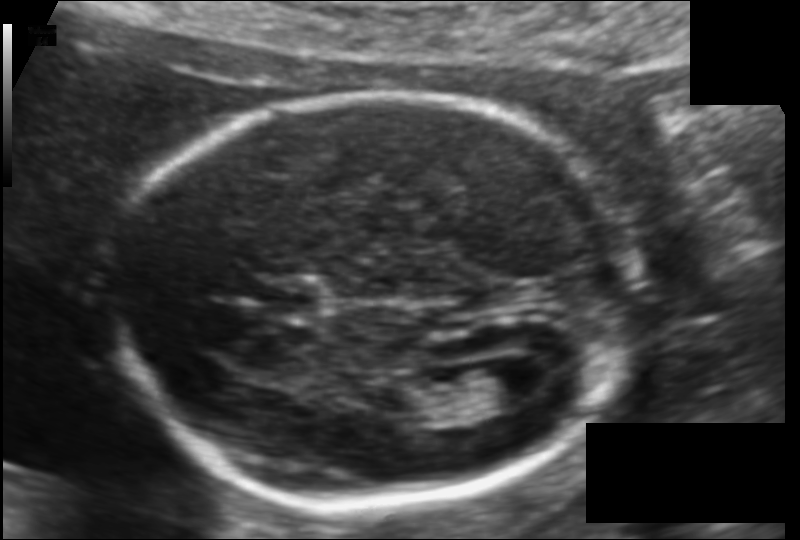
Fetal head ultrasound. Image width: 92.0 mm. Where is the cavum septum pellucidum?

CSP bounding box: [258,283,320,315]